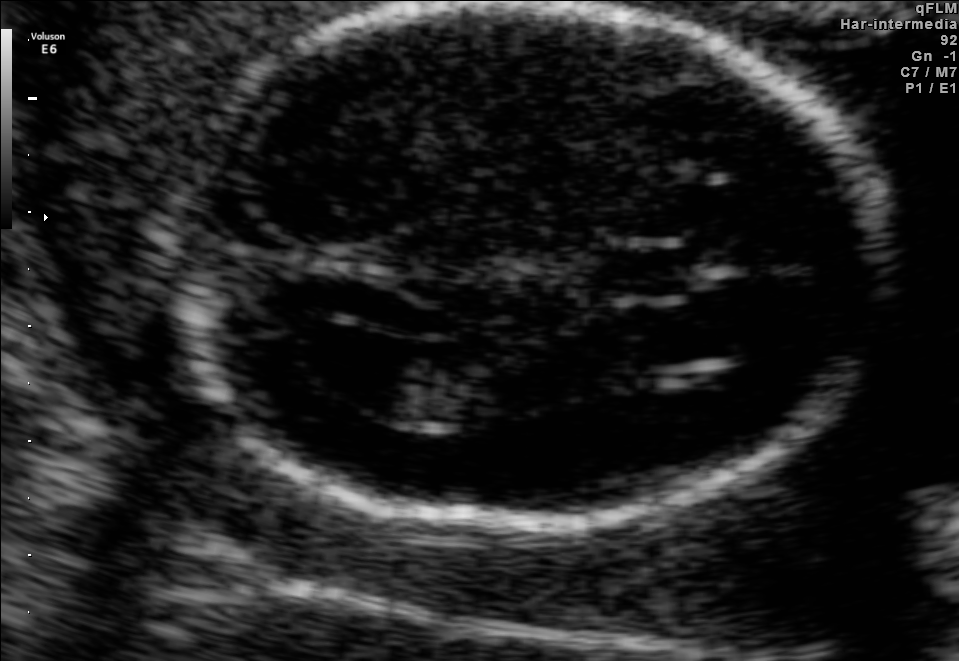
Fetal brain, trans-ventricular plane. Locate the fetal head.

Head: [141,3,908,546]